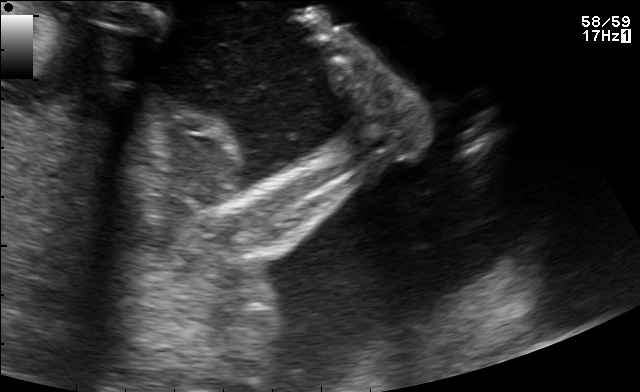
This is a 2D ultrasound frame. Does it show fetal abdomen, fetal brain, fetal femur, fetal thorax, maternal cervix, or other? If it's fetal brain and one of the three standard brain planes (trans-thalamic, trans-cerebellum, trans-ventricular), name which.

Other